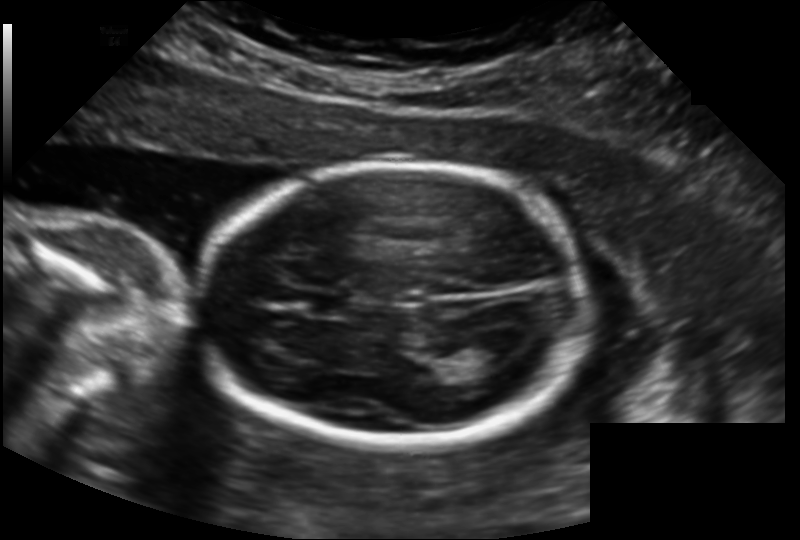
Estimate the fetal head circumference from this 2D ultrasound. Image width: 126.2 mm.

Head circumference: 171.8 mm.